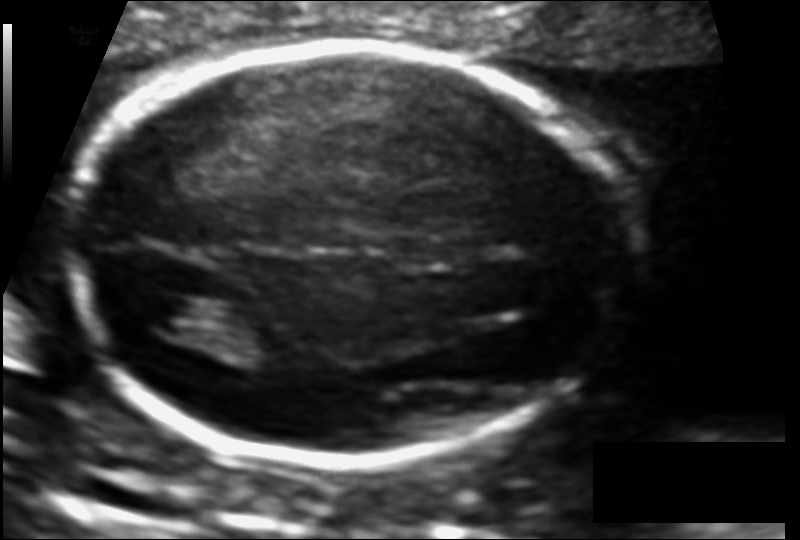
Fetal head ultrasound. Image width: 88.9 mm. Where is the fetal head?

Head bounding box: [73,47,611,466]